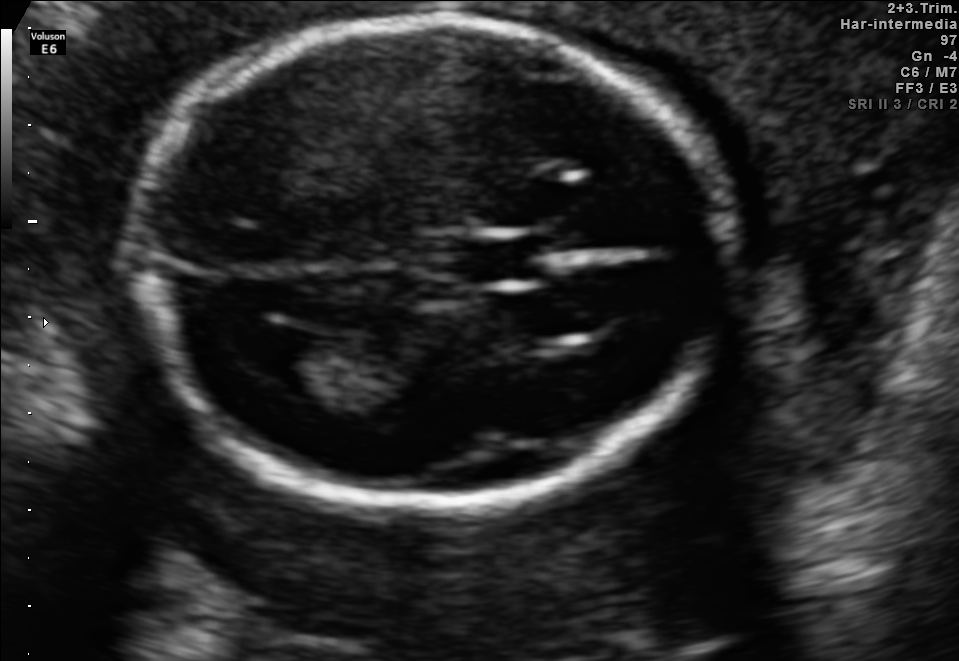
Fetal brain, trans-ventricular plane. Locate the lateral ventricle.

Lateral ventricle: [225,312,330,390]